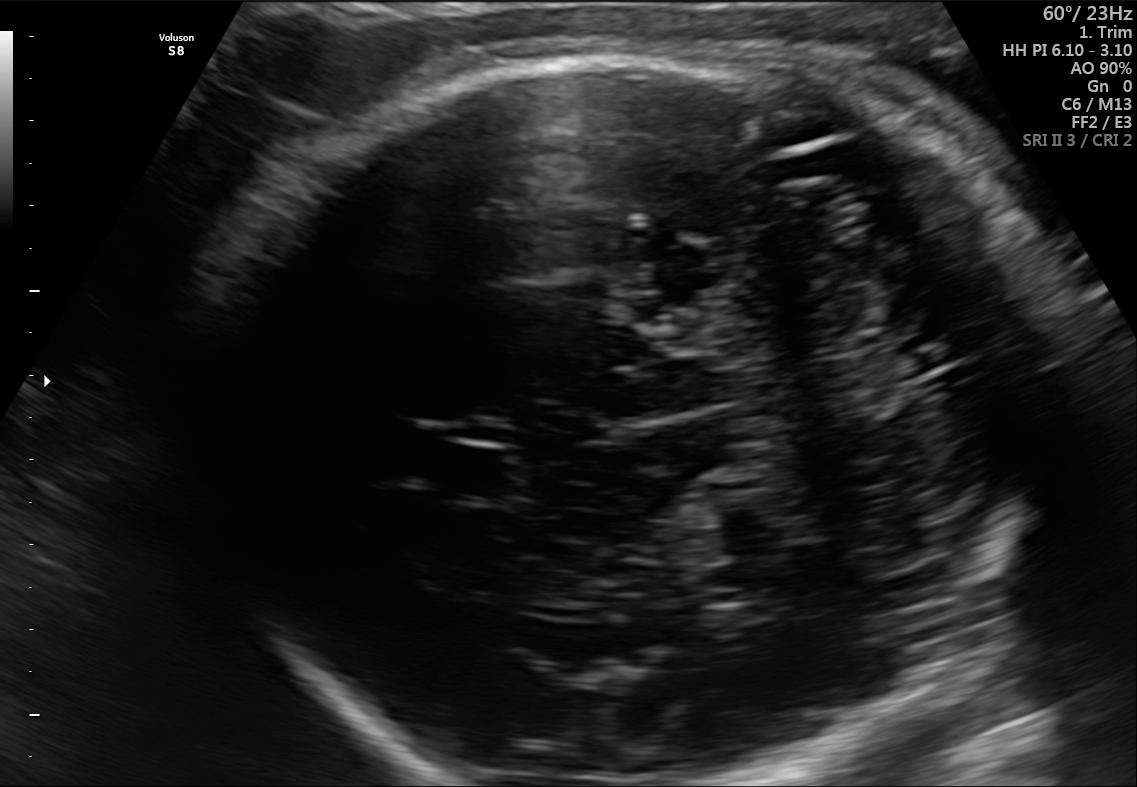
Fetal brain, trans-cerebellum plane. Where is the fetal head?

Head bounding box: [203,50,1055,785]